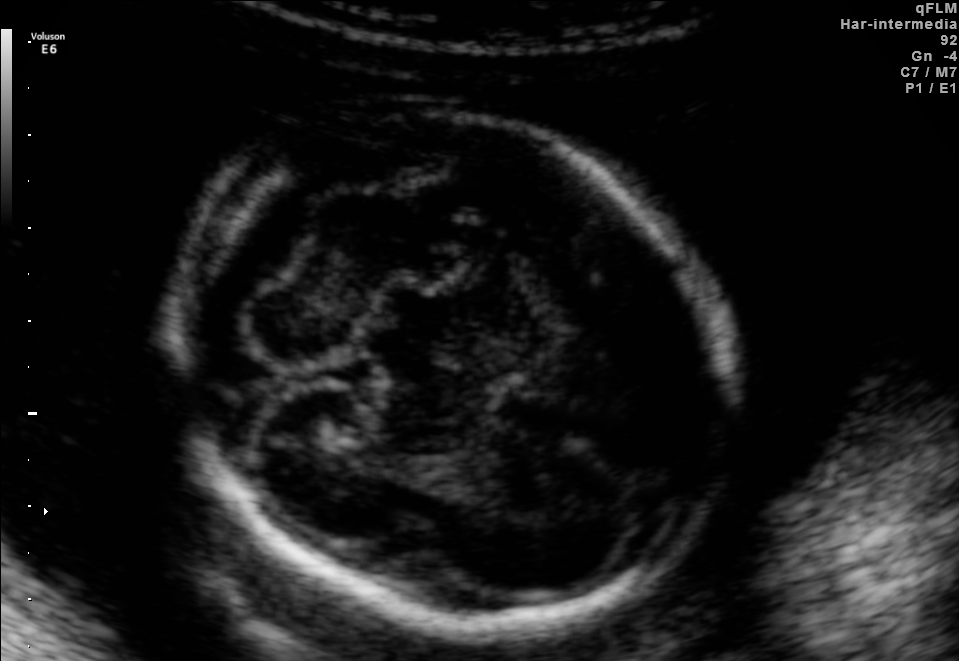
In this fetal brain, trans-cerebellum plane, give bounding boxes for the head outline, cavum septum pellucidum (CSP), and lateral ventricle (LV), where visible.

Head: [181,101,726,624]